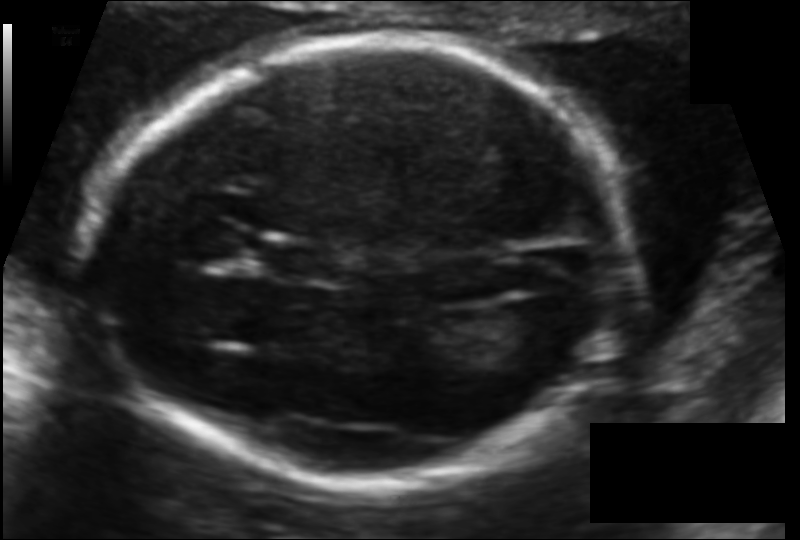
Fetal head ultrasound. Image width: 85.1 mm. Where is the cavum septum pellucidum?

CSP bounding box: [267,244,331,281]